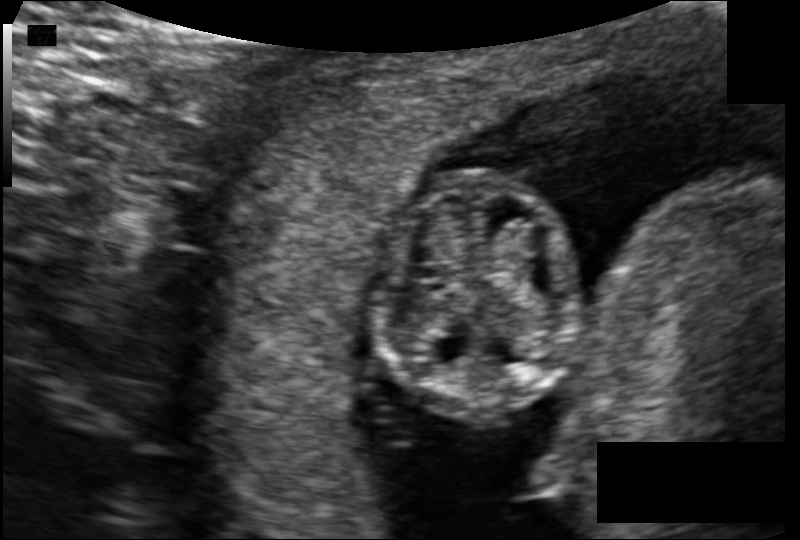
Estimate the fetal head circumference from this 2D ultrasound. Image width: 81.0 mm.

Head circumference: 74.3 mm.